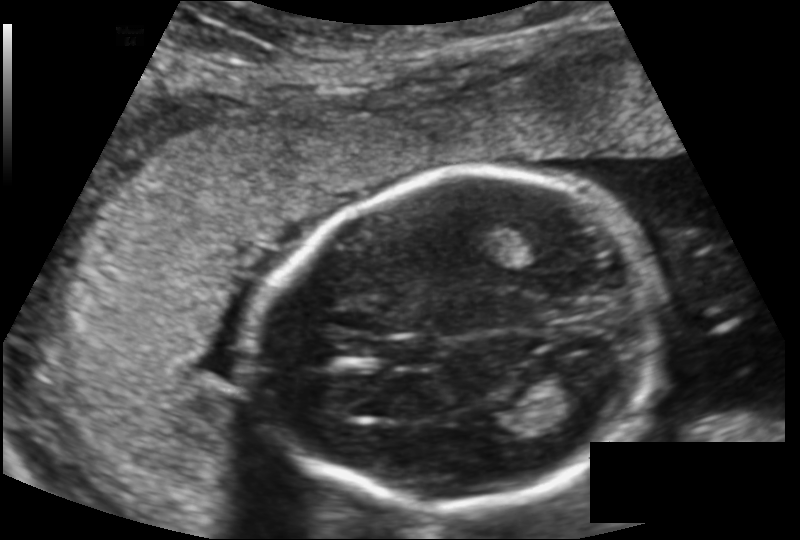
Fetal head ultrasound. Image width: 119.2 mm. Give [x1,y1,x2,y2] bounding boxes for each visible structure among: fetal head, CSP, LV.

Head: [249,175,657,507]
CSP: [384,334,443,369]
Lateral ventricle: [540,349,615,417]